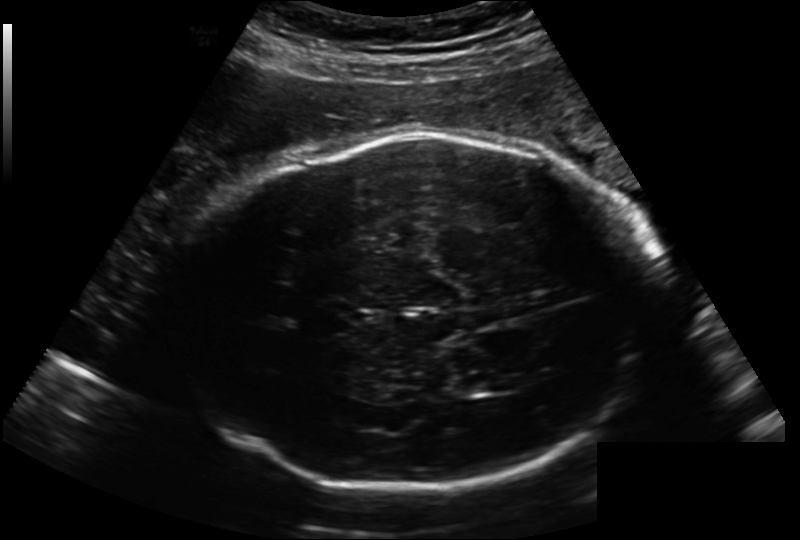
Fetal head ultrasound. Image width: 177.3 mm. Where is the lateral ventricle?

Lateral ventricle bounding box: [453,371,499,396]